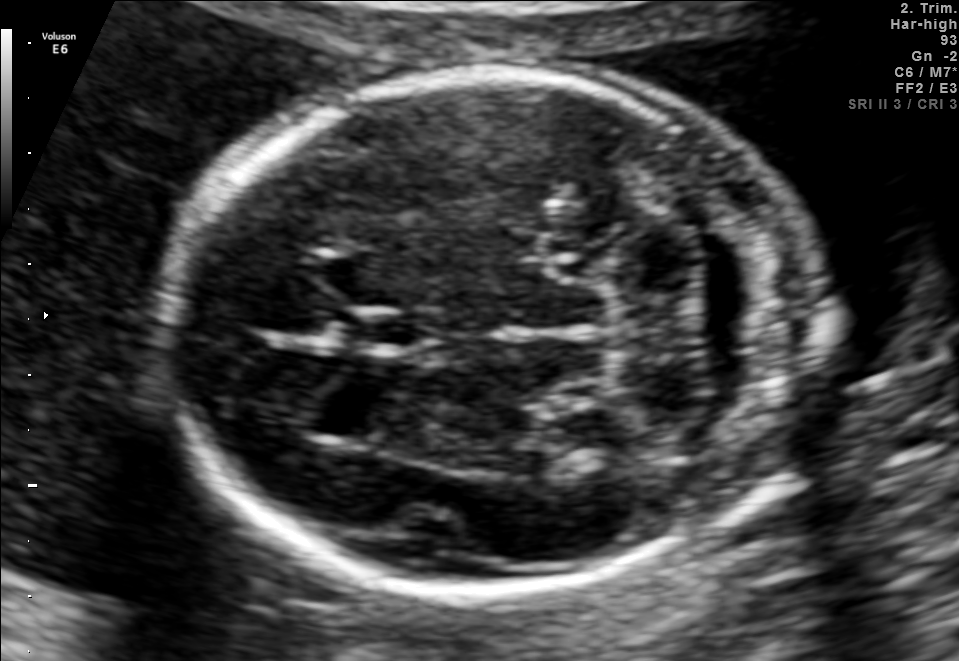
In this fetal brain, trans-cerebellum plane, give the bounding box of the fetal head.

[167,74,818,595]